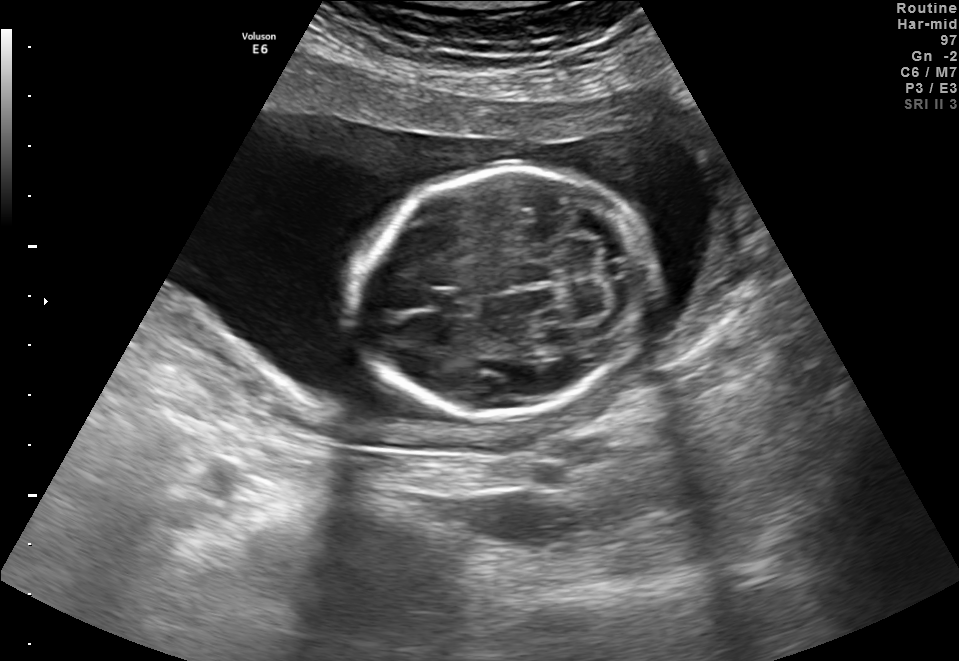
In this fetal brain, trans-cerebellum plane, give the bounding box of the fetal head.

[351,169,654,416]